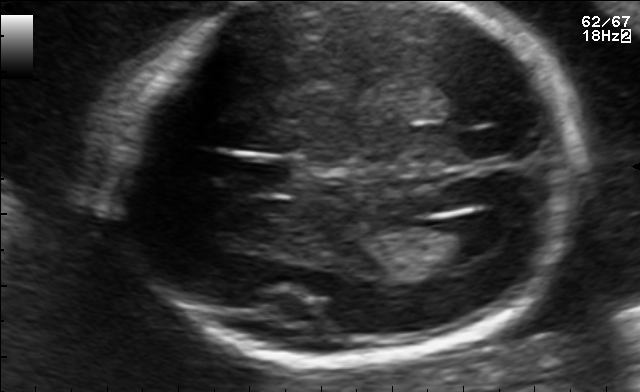
In this fetal brain, trans-ventricular plane, give the bounding box of the cavum septum pellucidum.

[226,160,293,189]